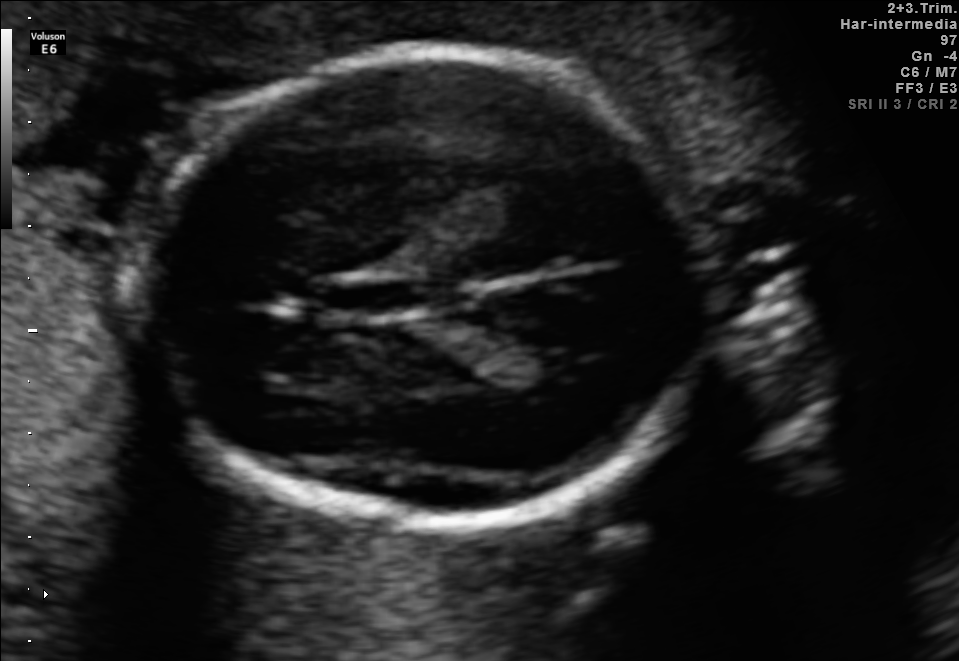
Fetal brain, trans-thalamic plane. Locate the fetal head and, if visible, the cavum septum pellucidum (CSP) and lateral ventricle (LV). Give bounding boxes as [x1,y1,x2,y2].

Head: [127,53,708,514]